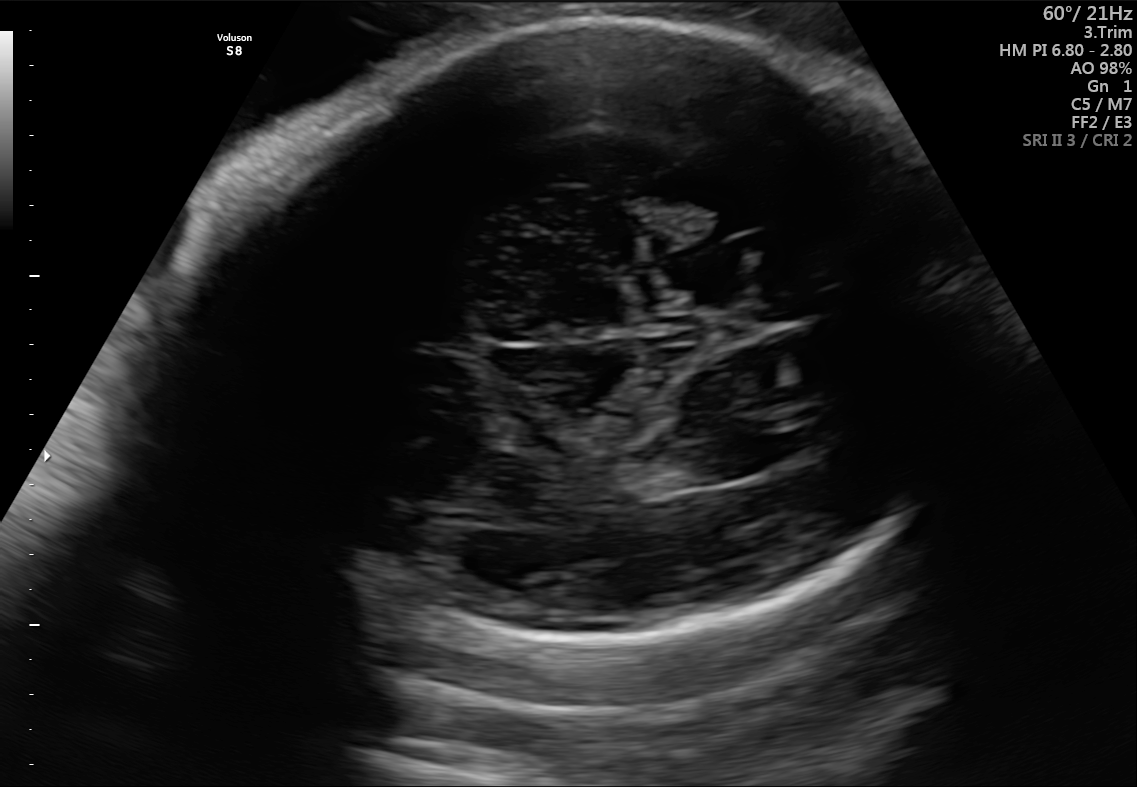
In this fetal brain, trans-thalamic plane, give bounding boxes for the head outline, cavum septum pellucidum (CSP), and lateral ventricle (LV), where visible.

Head: [204,14,971,635]